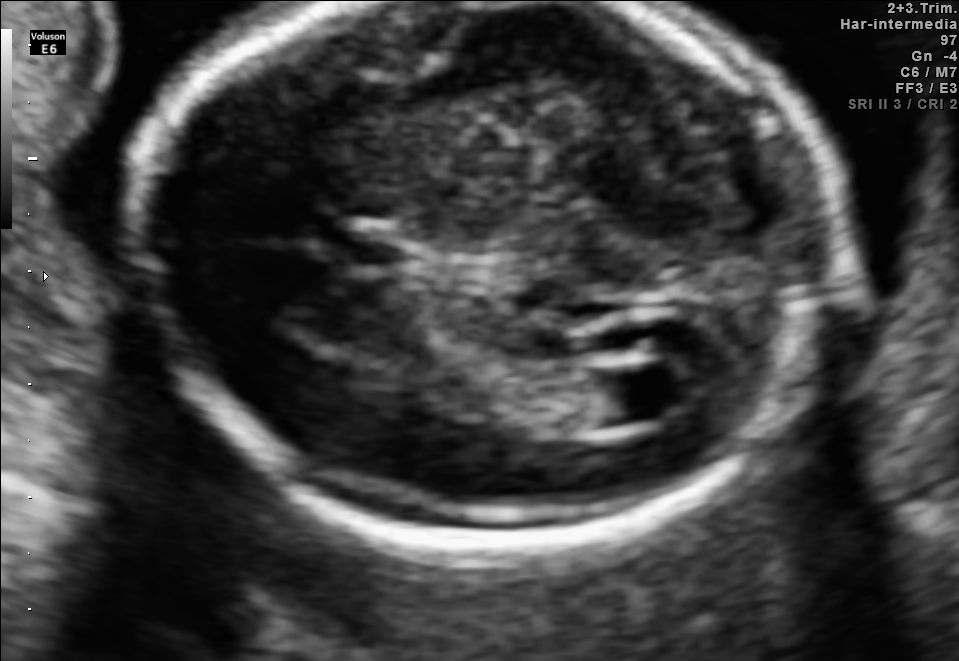
Fetal brain, trans-ventricular plane. Where is the cavum septum pellucidum?

CSP bounding box: [349,237,407,269]